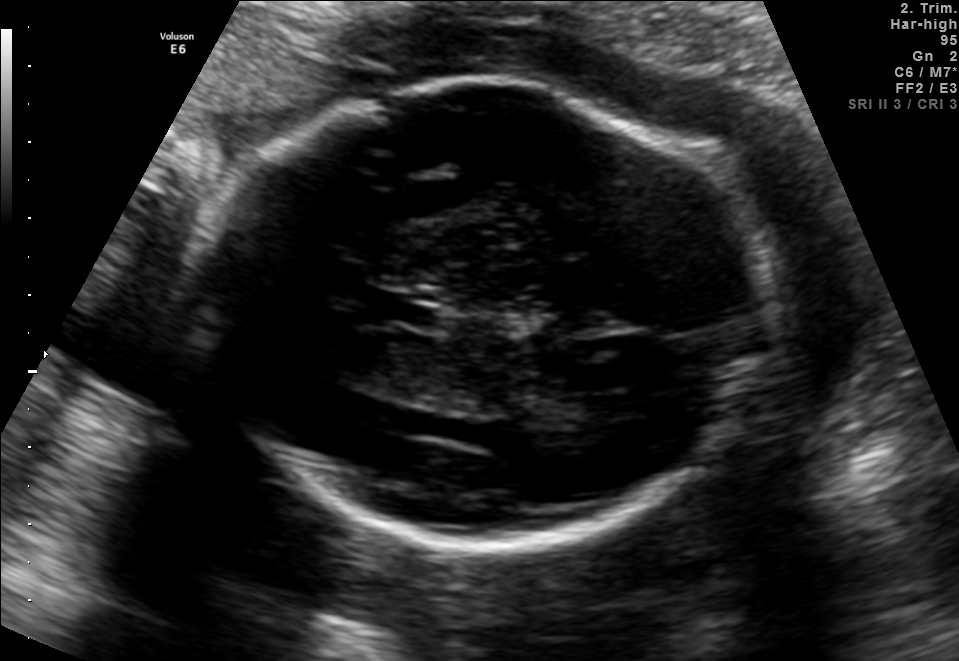
Fetal brain, trans-thalamic plane. Locate the fetal head.

Head: [185,85,776,556]